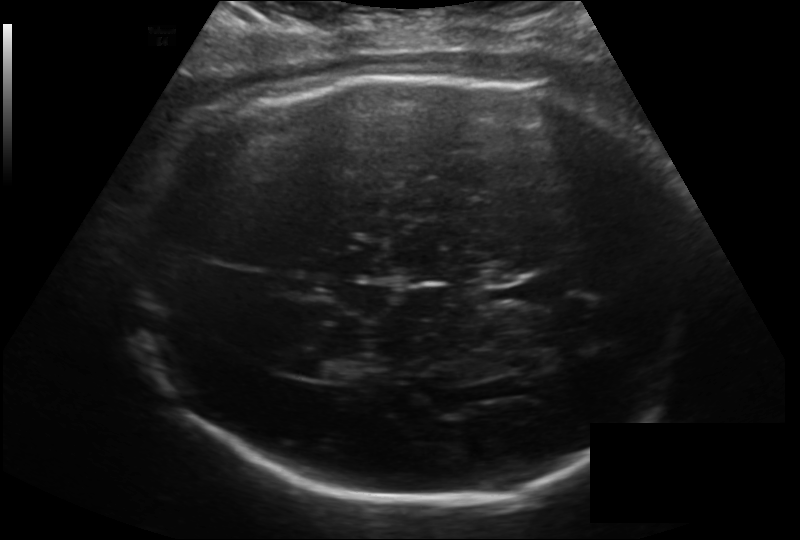
Fetal head ultrasound. Image width: 154.4 mm. Locate the cavum septum pellucidum.

CSP: [515,265,585,306]